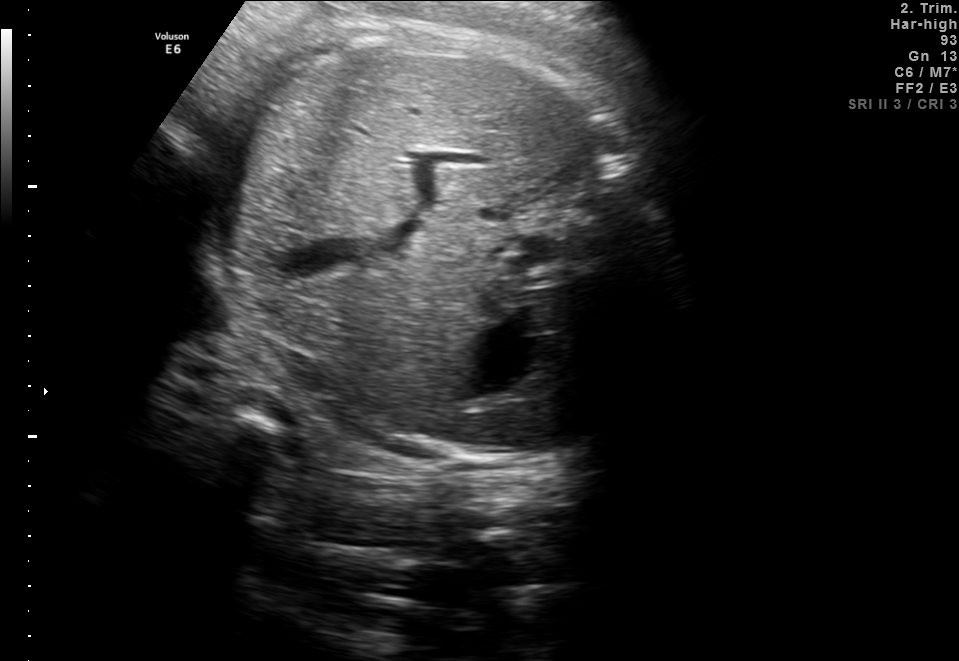
This is a 2D ultrasound frame. Does it show fetal abdomen, fetal brain, fetal femur, fetal thorax, maternal cervix, or other? If it's fetal brain and one of the three standard brain planes (trans-thalamic, trans-cerebellum, trans-ventricular), name which.

Fetal abdomen